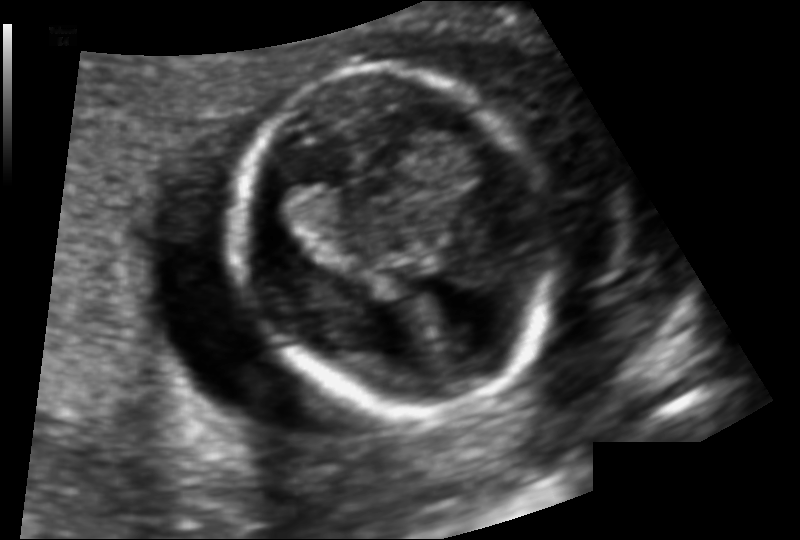
Estimate the fetal head circumference from this 2D ultrasound. Image width: 85.7 mm.

Head circumference: 116.6 mm.